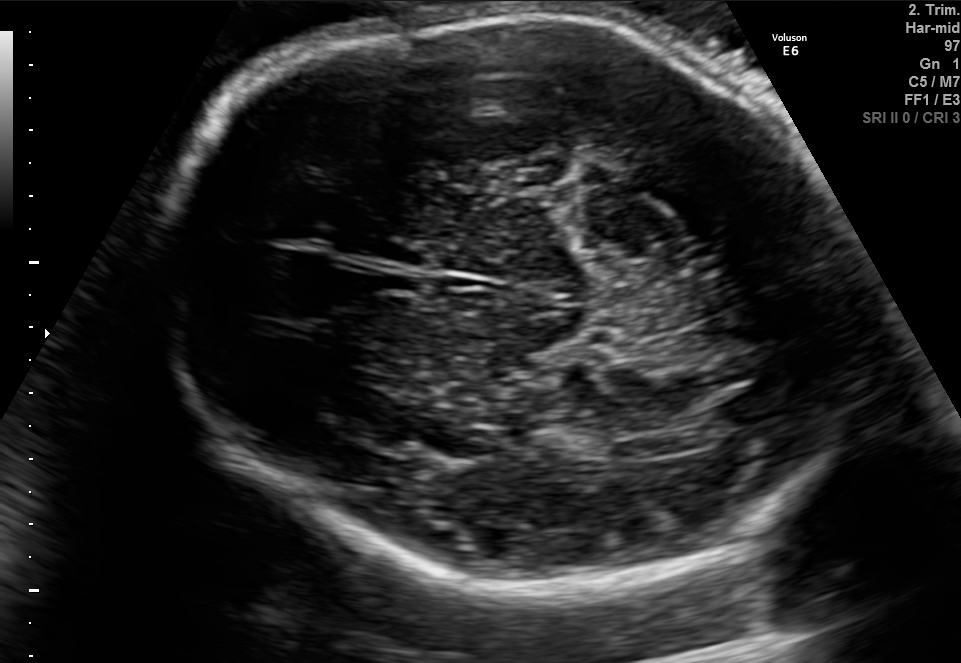
Fetal brain, trans-thalamic plane. Give [x1,y1,x2,y2] bounding boxes for each visible structure among: fetal head, CSP, LV.

Head: [146,13,861,584]